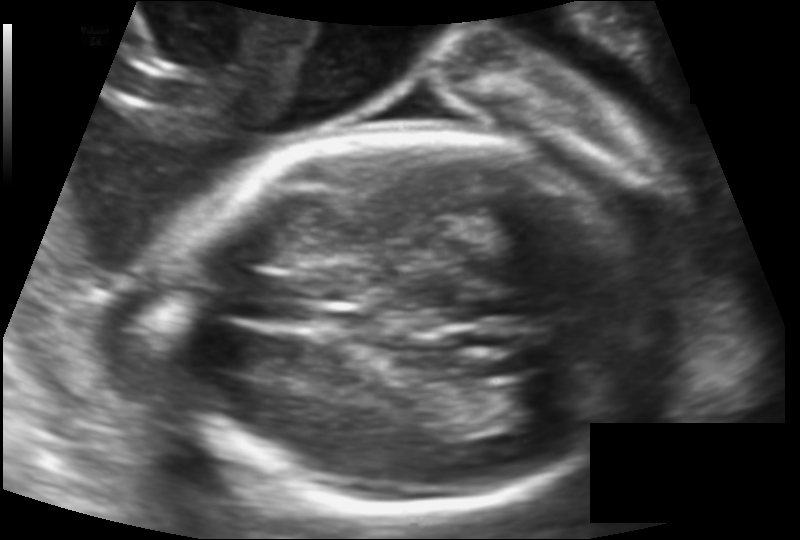
Fetal head ultrasound. Image width: 106.2 mm. Where is the lateral ventricle?

Lateral ventricle bounding box: [497,372,578,428]